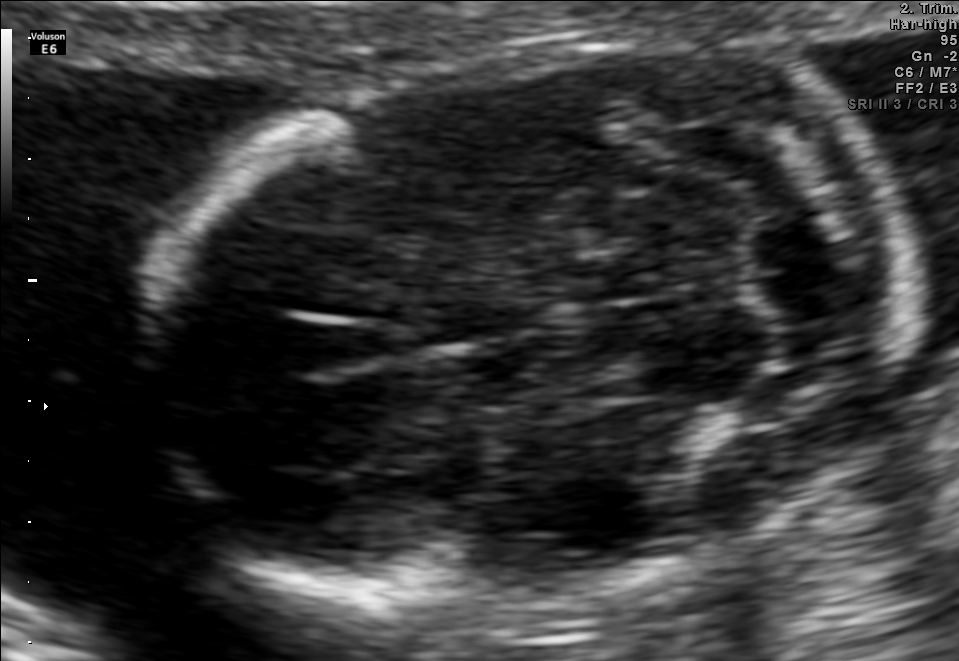
Fetal brain, trans-cerebellum plane. Locate the fetal head and, if visible, the cavum septum pellucidum (CSP) and lateral ventricle (LV). Give bounding boxes as [x1,y1,x2,y2].

Head: [147,37,908,608]